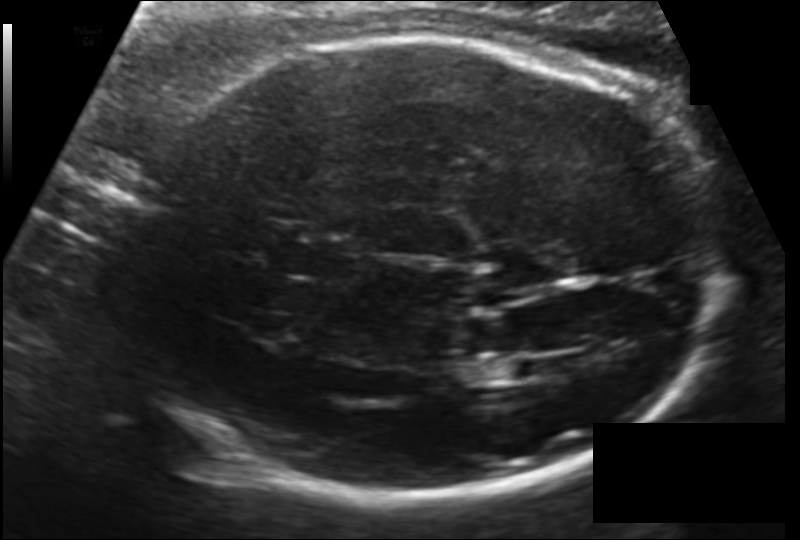
Fetal head ultrasound. Image width: 120.6 mm. Locate the cavum septum pellucidum.

CSP: [282,241,355,277]